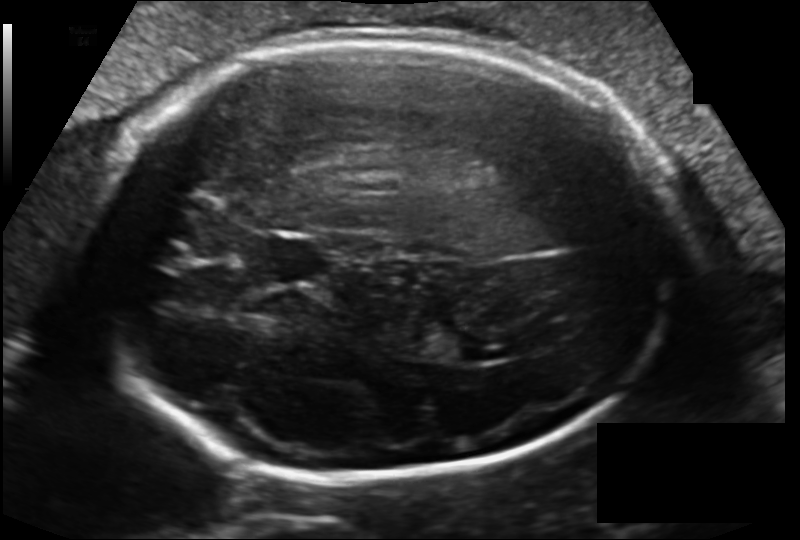
Fetal head ultrasound. Image width: 129.6 mm. Locate the cavum septum pellucidum.

CSP: [246,230,331,288]